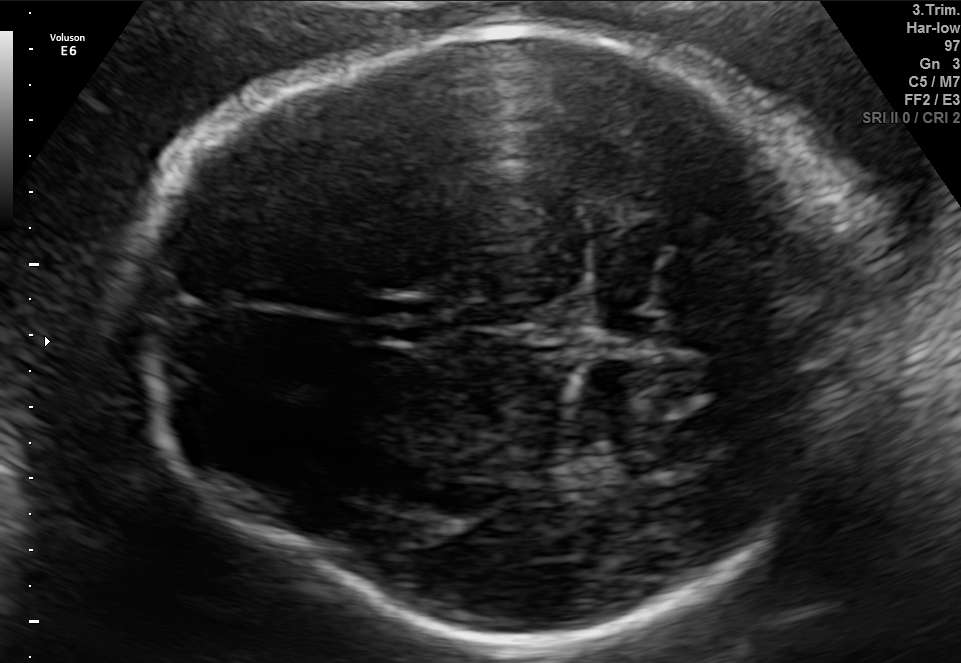
In this fetal brain, trans-thalamic plane, give the bounding box of the fetal head.

[122,26,903,645]